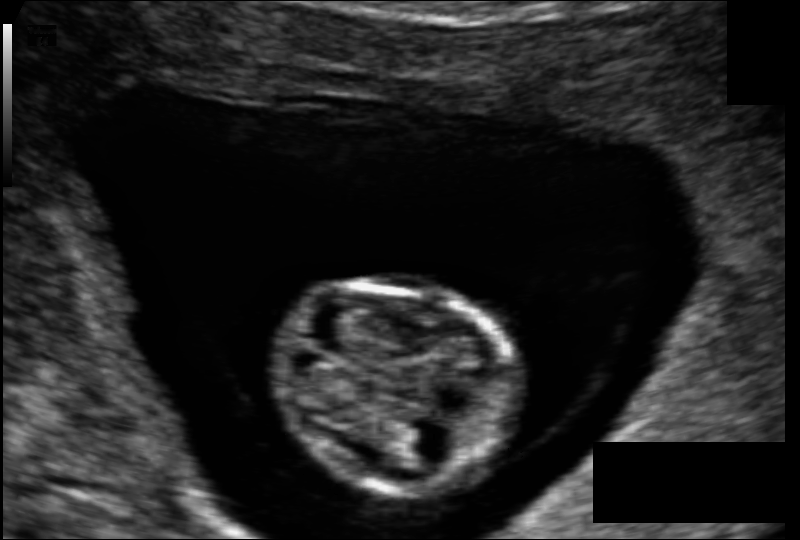
What is the fetal head circumference? Image width is 71.4 mm.

65.8 mm